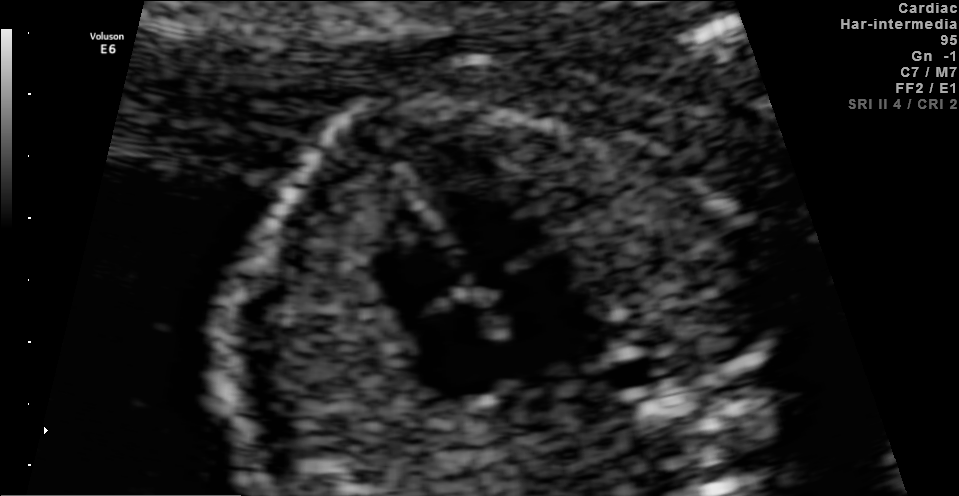
Identify the standard plane in this ultrasound image: fetal abdomen, fetal brain, fetal femur, fetal thorax, maternal cervix, or other. If it's fetal brain and one of the three standard brain planes (trans-thalamic, trans-cerebellum, trans-ventricular), name which.

Fetal thorax